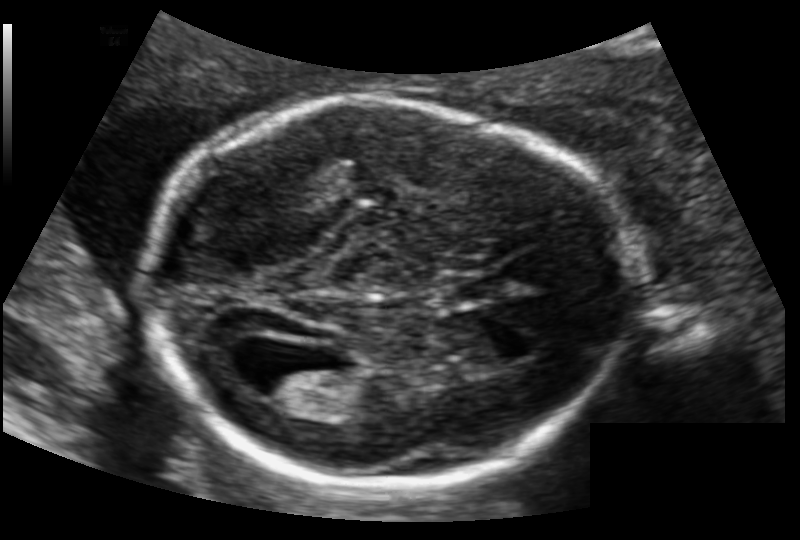
Fetal head ultrasound. Image width: 100.7 mm. Where is the cavum septum pellucidum?

CSP bounding box: [450,273,506,303]